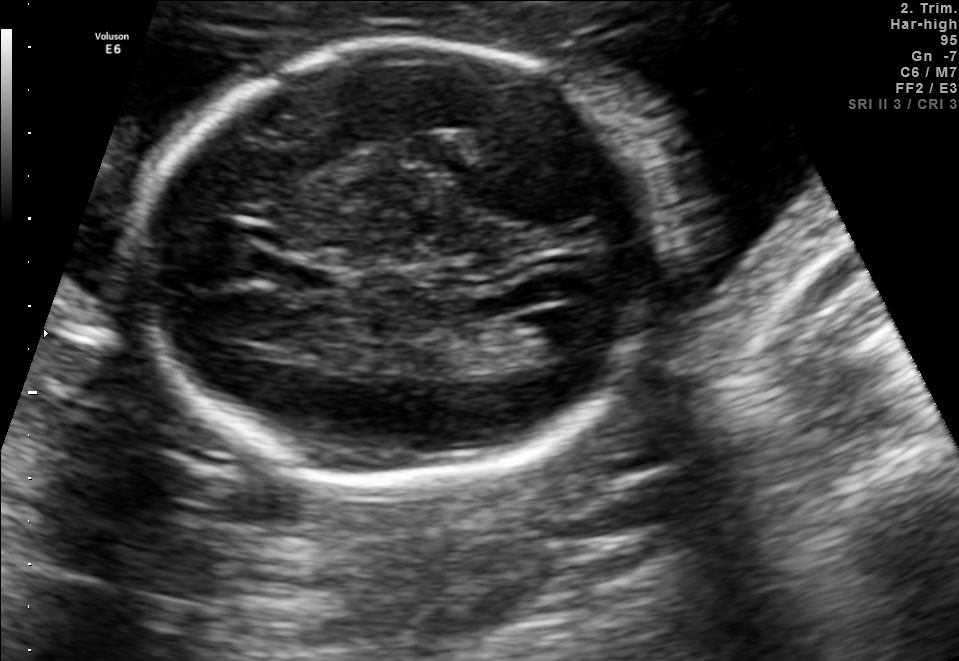
Fetal brain, trans-ventricular plane. Locate the fetal head.

Head: [122,33,687,488]